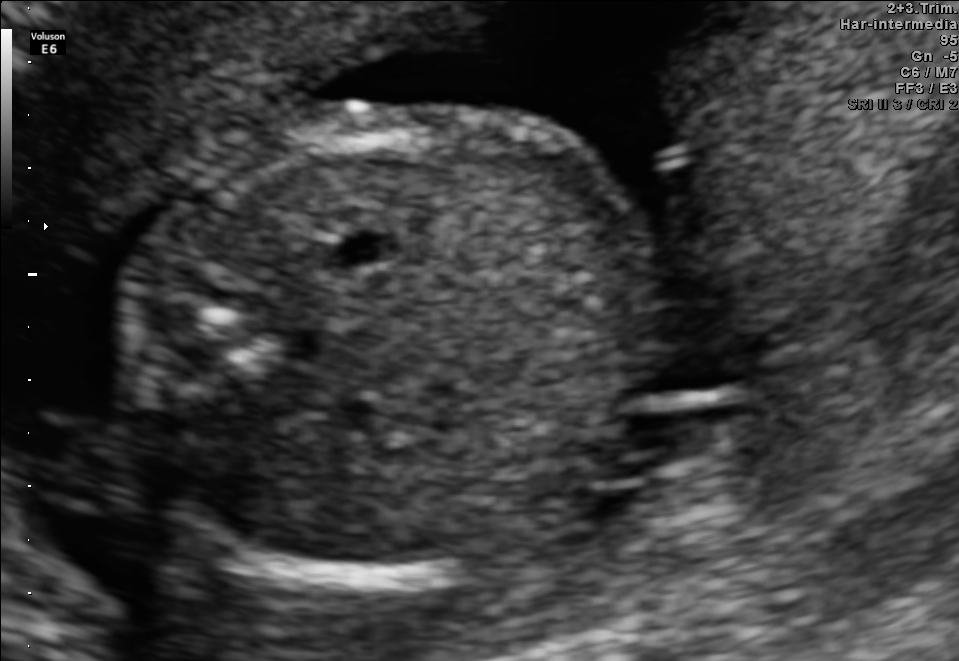
Which standard ultrasound plane is shown: fetal abdomen, fetal brain, fetal femur, fetal thorax, maternal cervix, or other? If it's fetal brain and one of the three standard brain planes (trans-thalamic, trans-cerebellum, trans-ventricular), name which.

Other